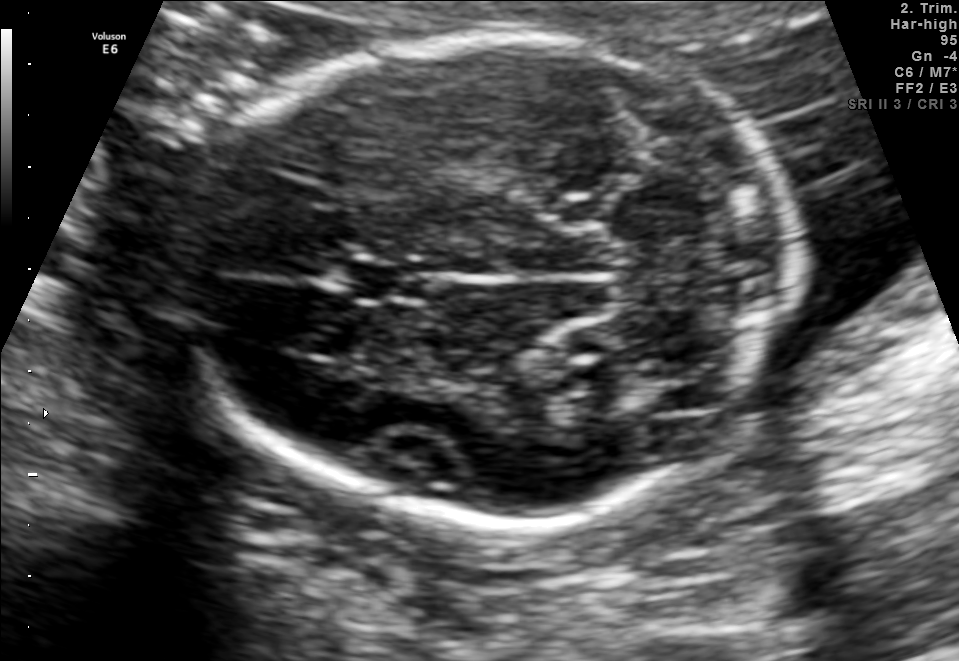
Fetal brain, trans-cerebellum plane. Where is the fetal head?

Head bounding box: [184,34,799,521]